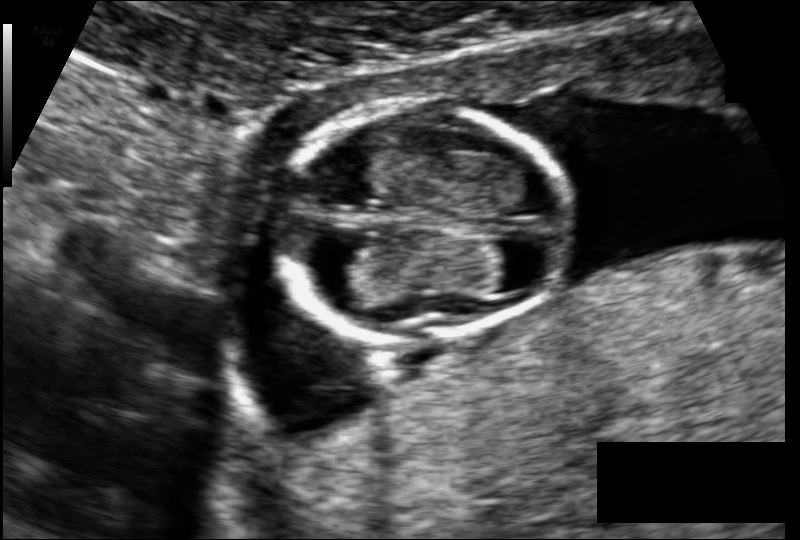
What is the fetal head circumference? Image width is 78.5 mm.

83.4 mm